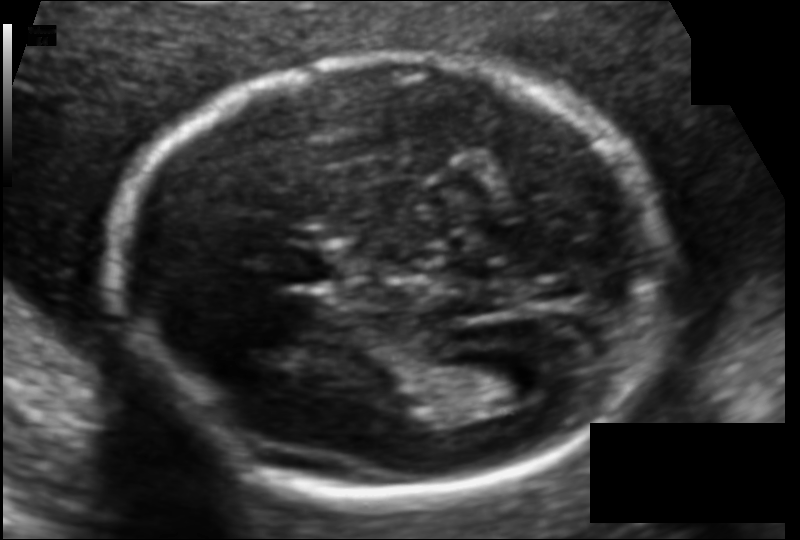
Fetal head ultrasound. Image width: 83.5 mm. Where is the fetal head?

Head bounding box: [113,56,668,498]